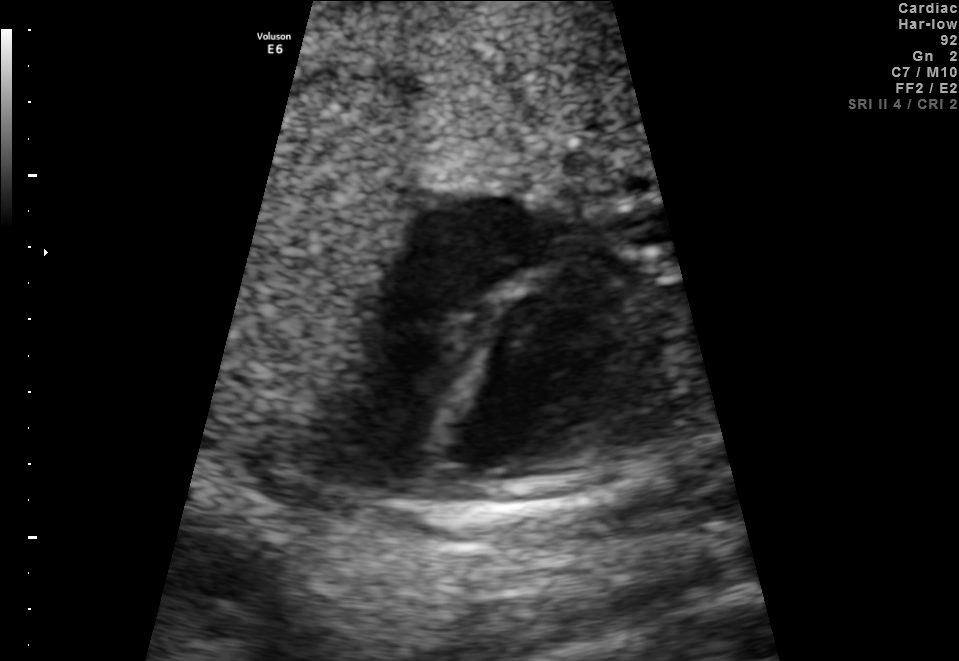
Identify the standard plane in this ultrasound image: fetal abdomen, fetal brain, fetal femur, fetal thorax, maternal cervix, or other. If it's fetal brain and one of the three standard brain planes (trans-thalamic, trans-cerebellum, trans-ventricular), name which.

Fetal thorax